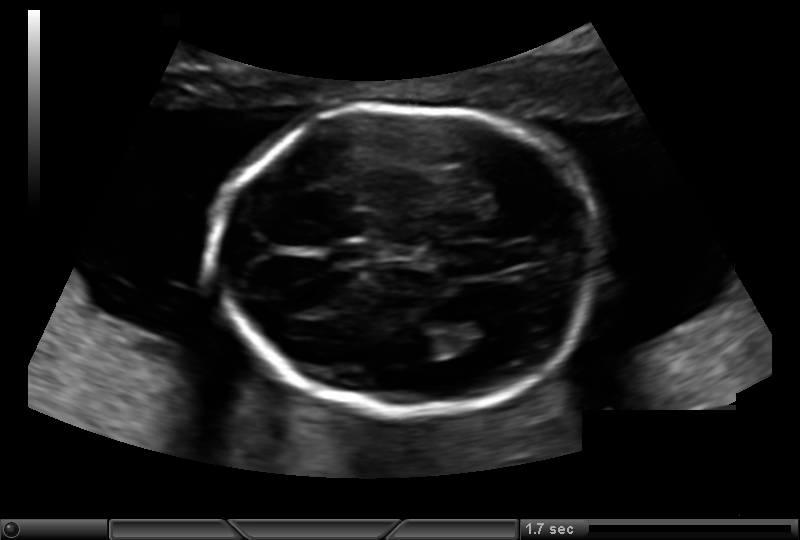
Fetal head ultrasound. Image width: 107.7 mm. Locate the fetal head.

Head: [215,106,596,413]